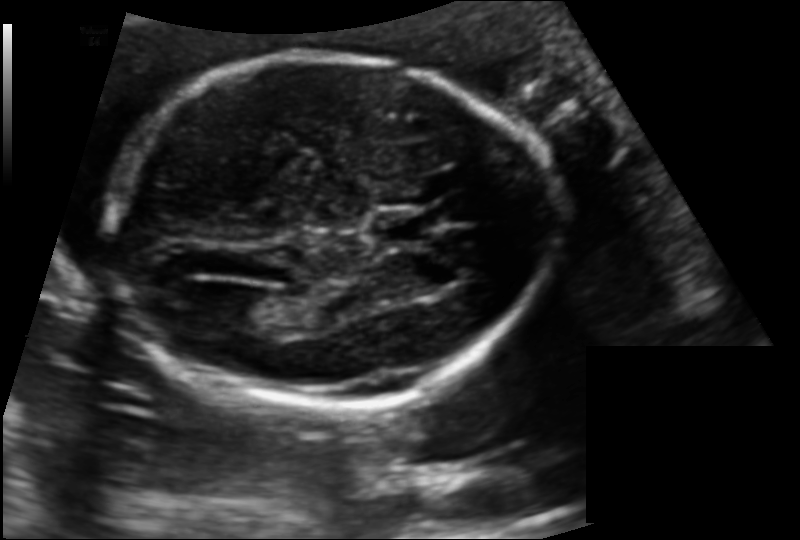
Estimate the fetal head circumference from this 2D ultrasound.

Head circumference: 171.7 mm (image width 105.8 mm).